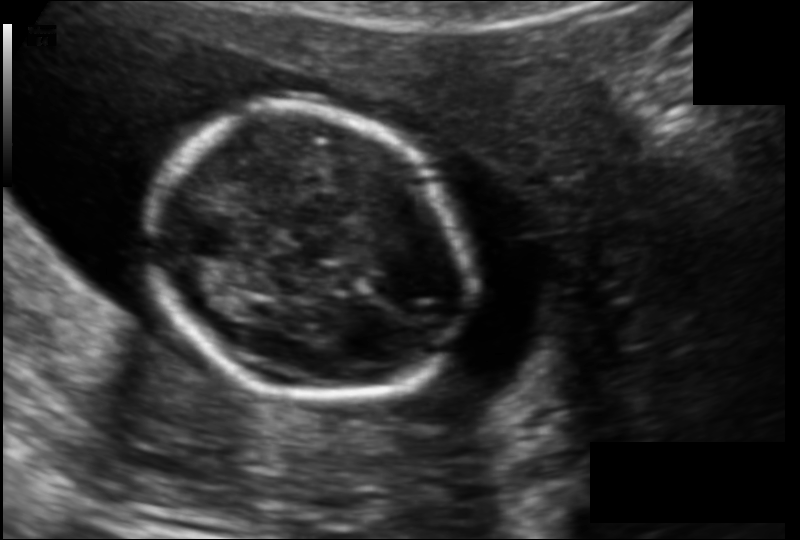
Fetal head ultrasound. Image width: 98.4 mm. Where is the fetal head?

Head bounding box: [153,112,473,402]